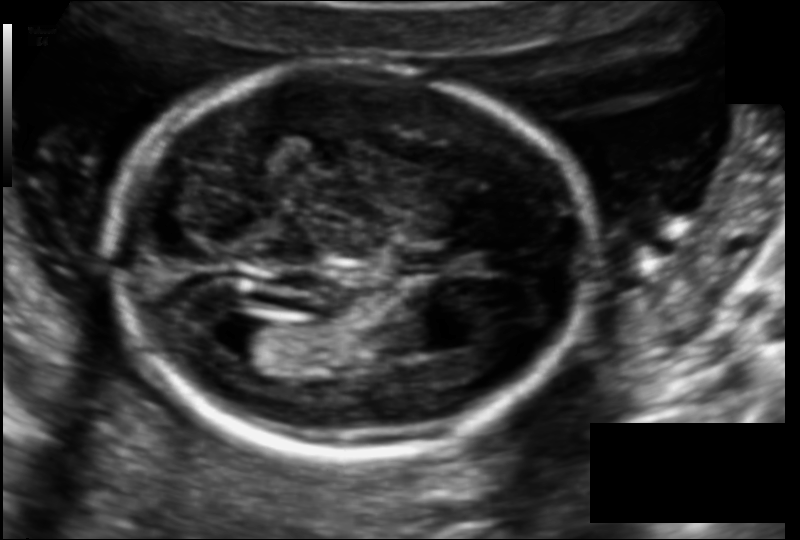
Estimate the fetal head circumference from this 2D ultrasound. Image width: 91.5 mm.

Head circumference: 160.7 mm.